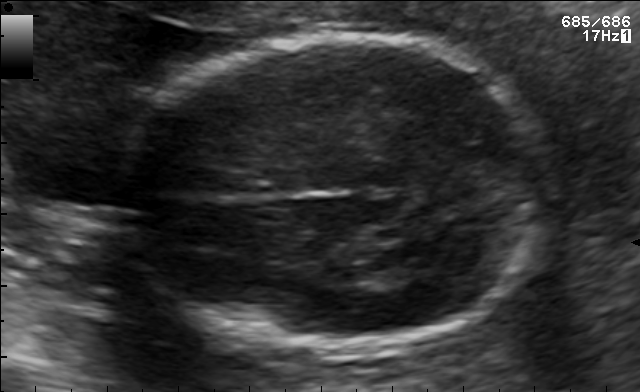
Fetal brain, trans-thalamic plane. Give [x1,y1,x2,y2] bounding boxes for each visible structure among: fetal head, CSP, LV.

Head: [123,35,547,355]